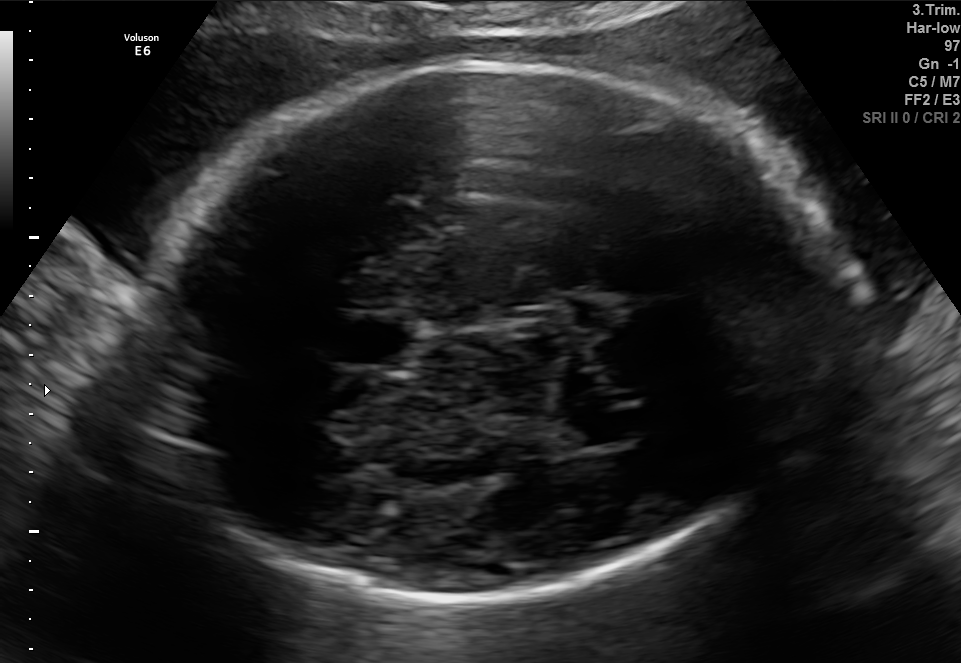
Fetal brain, trans-thalamic plane. Where is the cavum septum pellucidum?

CSP bounding box: [337,317,408,366]